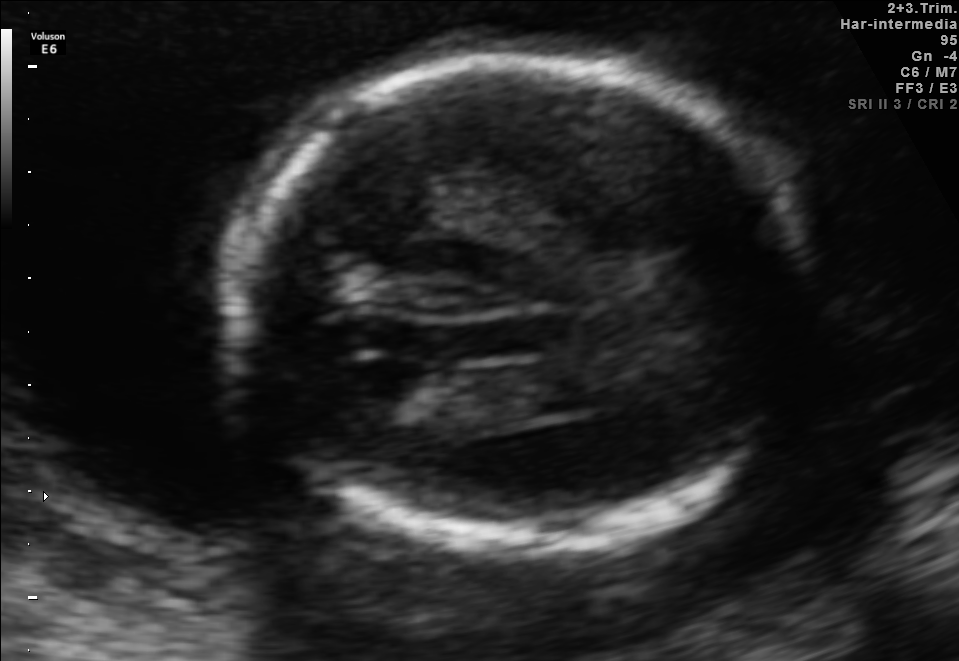
In this fetal brain, trans-ventricular plane, give the bounding box of the fetal head.

[213,50,830,559]